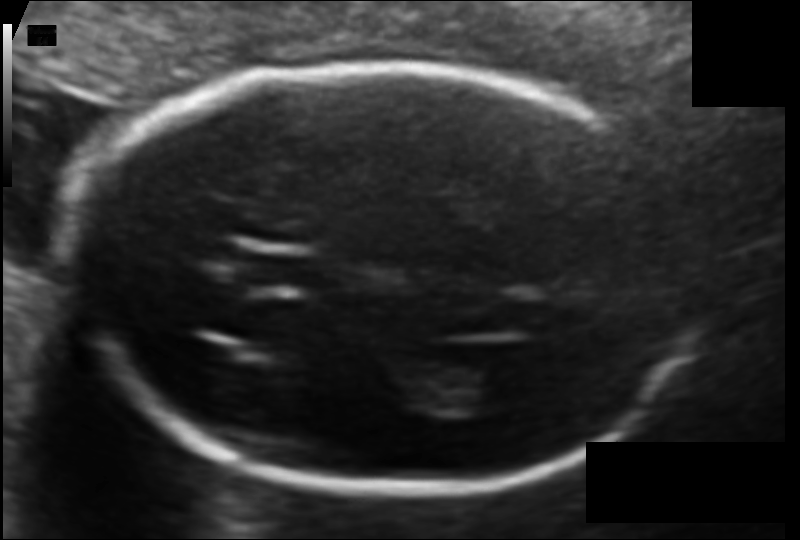
Fetal head ultrasound. Image width: 82.7 mm. Locate the cavum septum pellucidum.

CSP: [238,247,317,294]